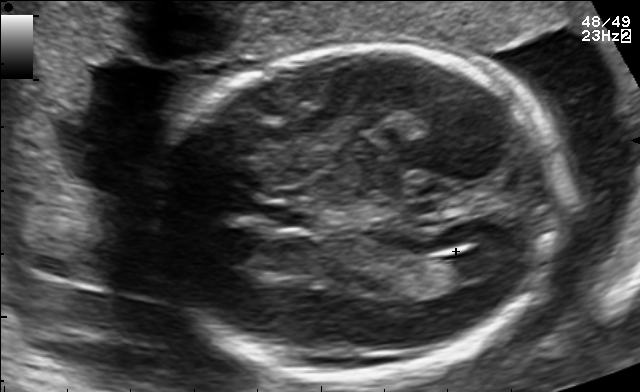
Fetal brain, trans-ventricular plane. Where is the cavum septum pellucidum?

CSP bounding box: [253,198,322,235]